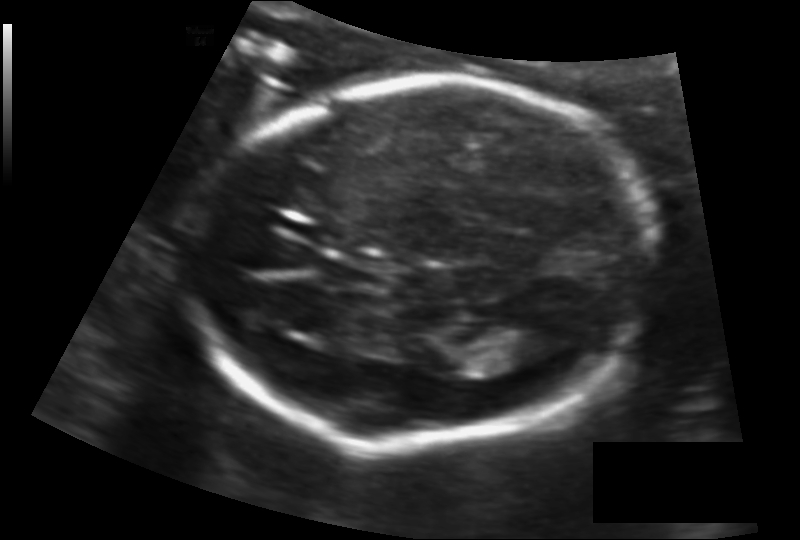
Fetal head ultrasound. Image width: 100.0 mm. Locate the fetal head.

Head: [188,83,654,446]